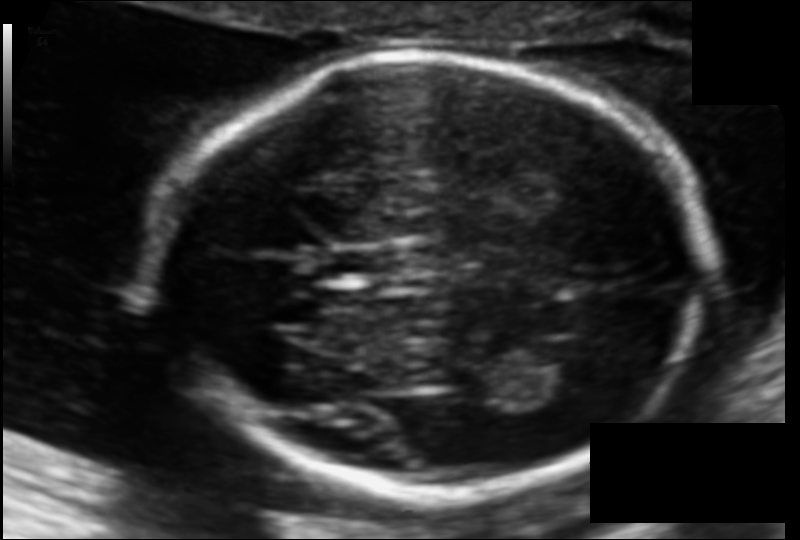
Fetal head ultrasound. Image width: 86.8 mm. Where is the lateral ventricle?

Lateral ventricle bounding box: [519,337,601,398]